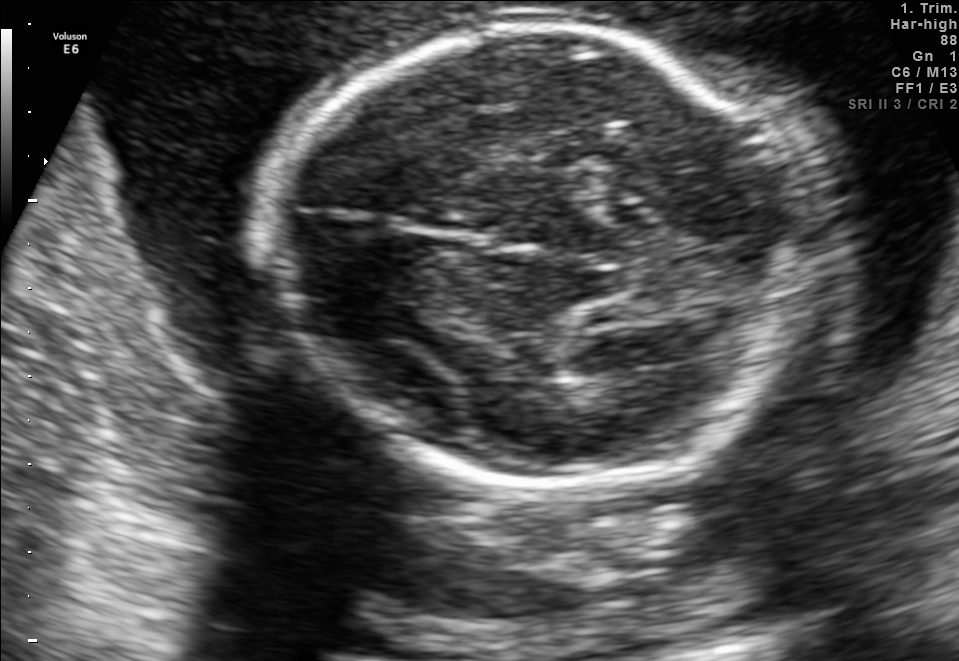
In this fetal brain, trans-thalamic plane, give bounding boxes for the head outline, cavum septum pellucidum (CSP), and lateral ventricle (LV), where visible.

Head: [260,21,813,494]